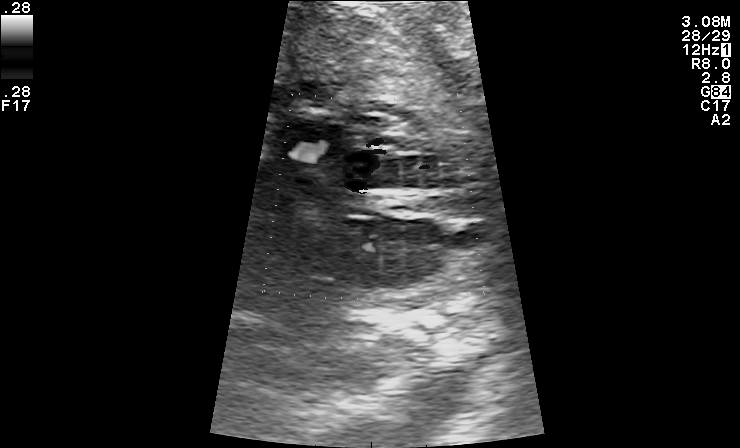
Identify the standard plane in this ultrasound image: fetal abdomen, fetal brain, fetal femur, fetal thorax, maternal cervix, or other. If it's fetal brain and one of the three standard brain planes (trans-thalamic, trans-cerebellum, trans-ventricular), name which.

Other